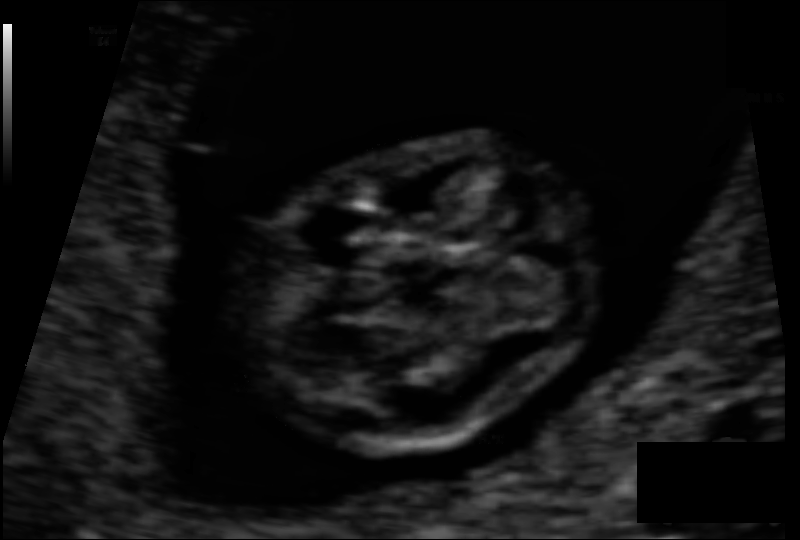
Fetal head ultrasound. Image width: 48.2 mm. Locate the fetal head.

Head: [245,141,596,446]